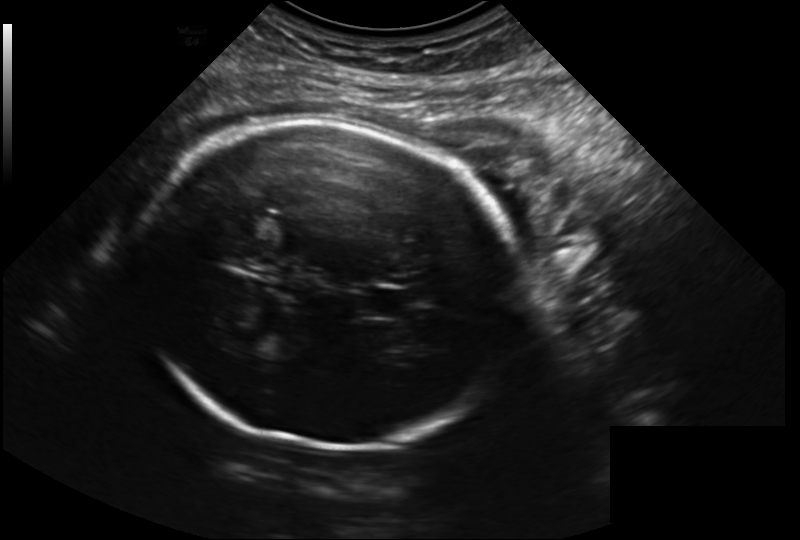
In this fetal head ultrasound, give bounding boxes for the head outline, cavum septum pellucidum (CSP), and lateral ventricle (LV), where visible. Image width: 178.0 mm.

Head: [138,123,526,448]
CSP: [359,285,417,322]